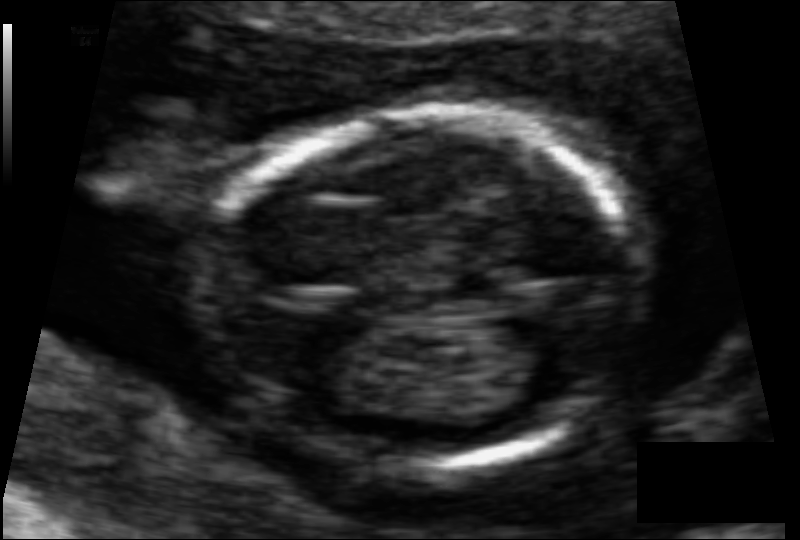
Estimate the fetal head circumference from this 2D ultrasound. Image width: 52.3 mm.

Head circumference: 84.1 mm.